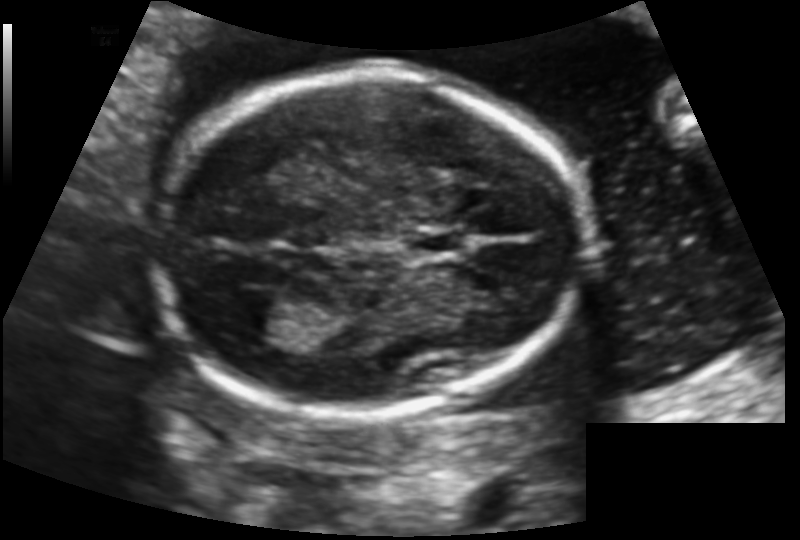
In this fetal head ultrasound, give the bounding box of the fetal head. Image width: 103.6 mm.

[152,68,585,413]